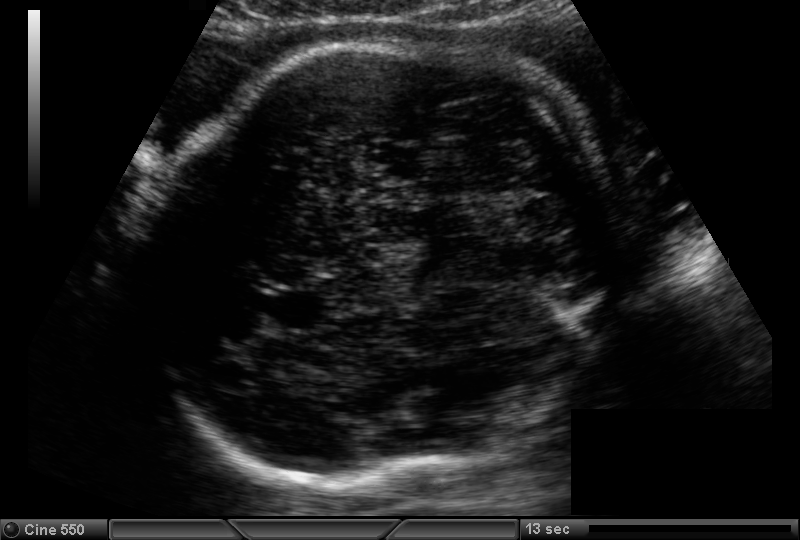
Fetal head ultrasound. Image width: 144.1 mm. Give [x1,y1,x2,y2] bounding boxes for each visible structure among: fetal head, CSP, LV.

Head: [142,43,608,484]